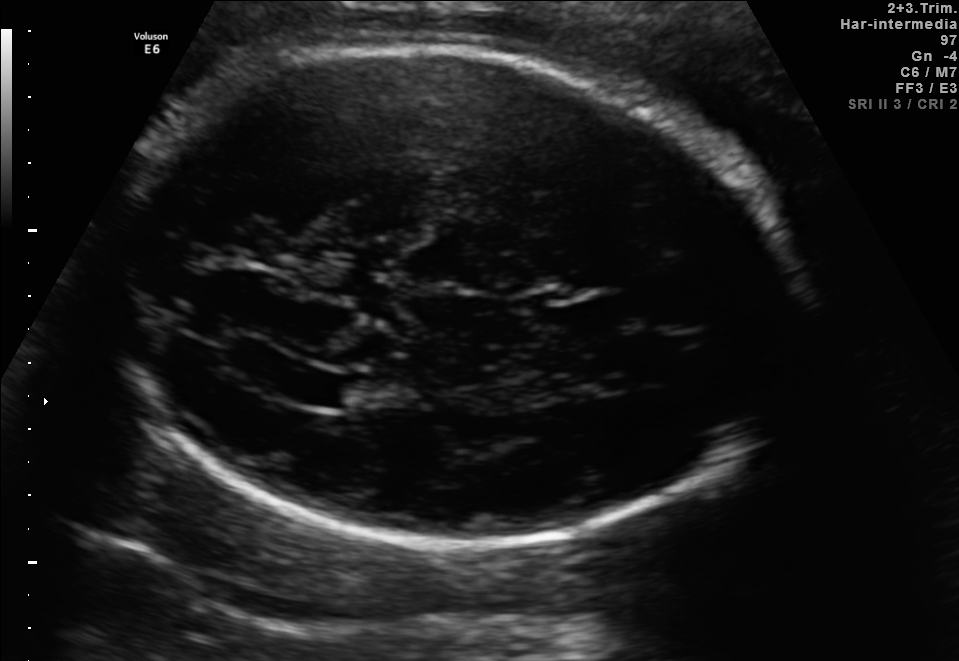
Fetal brain, trans-ventricular plane. Locate the lateral ventricle.

Lateral ventricle: [285,364,352,410]